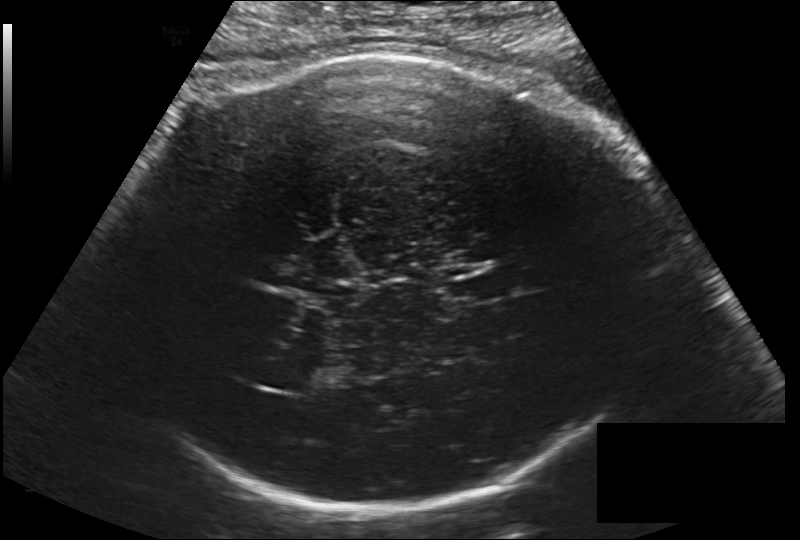
Estimate the fetal head circumference from this 2D ultrasound.

Head circumference: 331.7 mm (image width 162.2 mm).